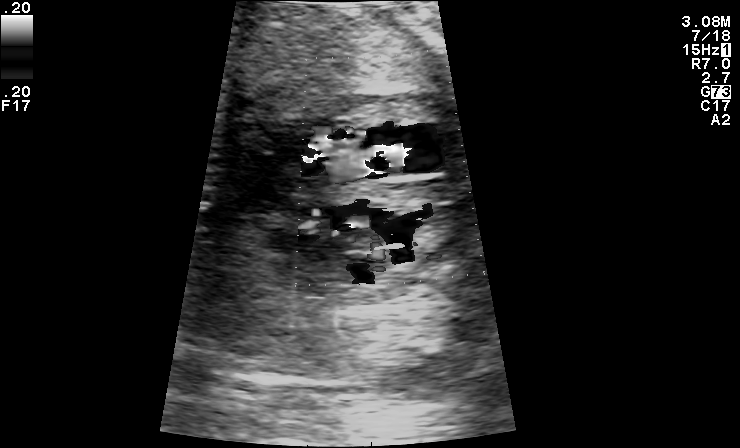
This is a 2D ultrasound frame. Does it show fetal abdomen, fetal brain, fetal femur, fetal thorax, maternal cervix, or other? If it's fetal brain and one of the three standard brain planes (trans-thalamic, trans-cerebellum, trans-ventricular), name which.

Other